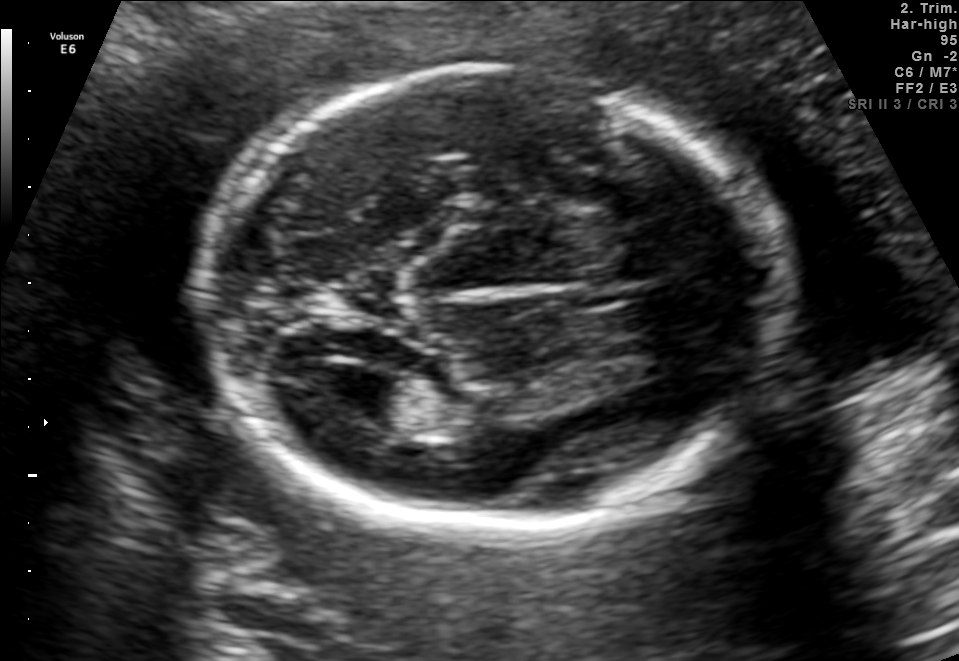
In this fetal brain, trans-ventricular plane, give the bounding box of the lateral ventricle.

[314,361,409,430]